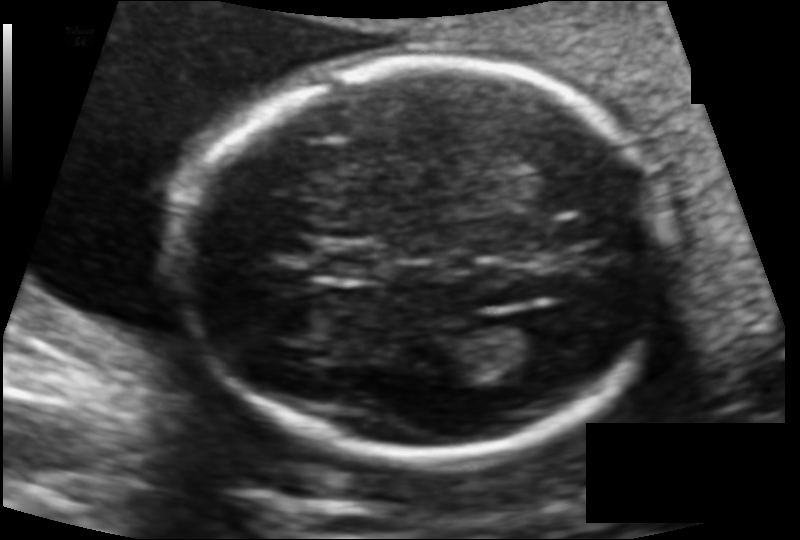
From this fetal ultrasound, estimate the head circumference (image width 91.4 mm).

Head circumference: 164.4 mm.